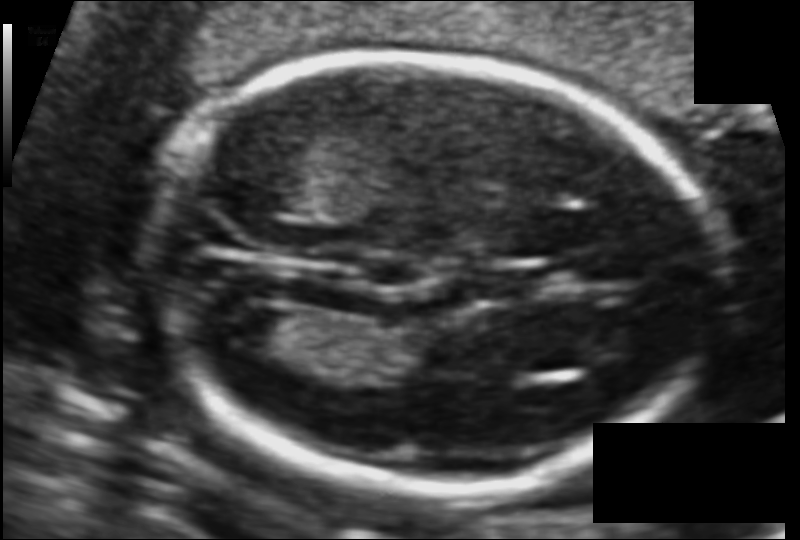
Fetal head ultrasound. Image width: 75.8 mm. Locate the lateral ventricle.

Lateral ventricle: [212,298,300,360]